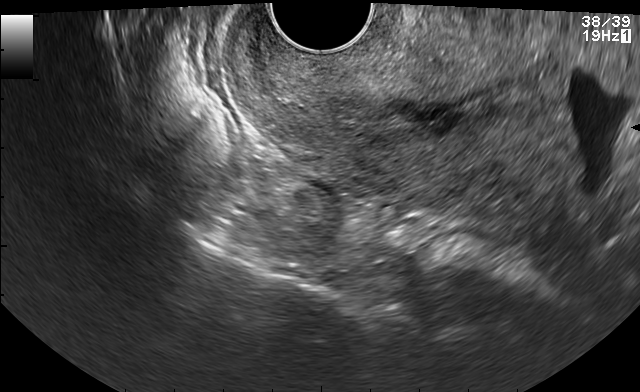
This is a 2D ultrasound frame. Does it show fetal abdomen, fetal brain, fetal femur, fetal thorax, maternal cervix, or other? If it's fetal brain and one of the three standard brain planes (trans-thalamic, trans-cerebellum, trans-ventricular), name which.

Maternal cervix